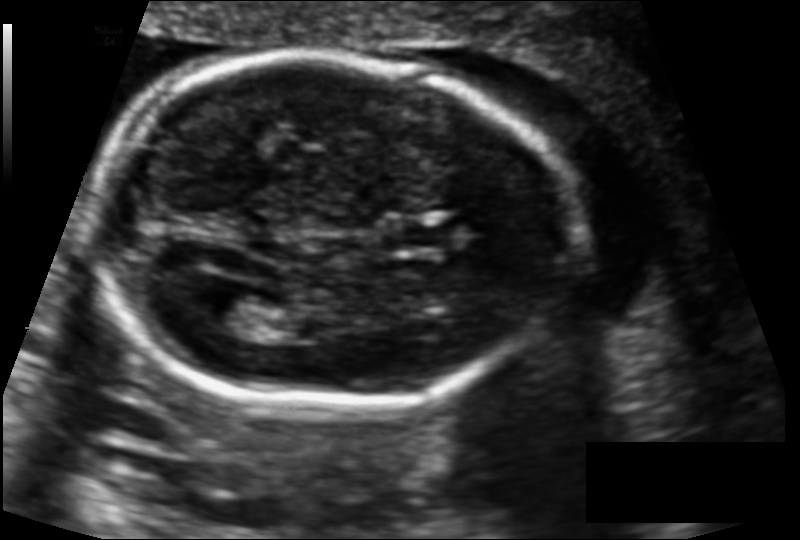
In this fetal head ultrasound, give the bounding box of the cavum septum pellucidum. Image width: 97.4 mm.

[382,218,452,251]